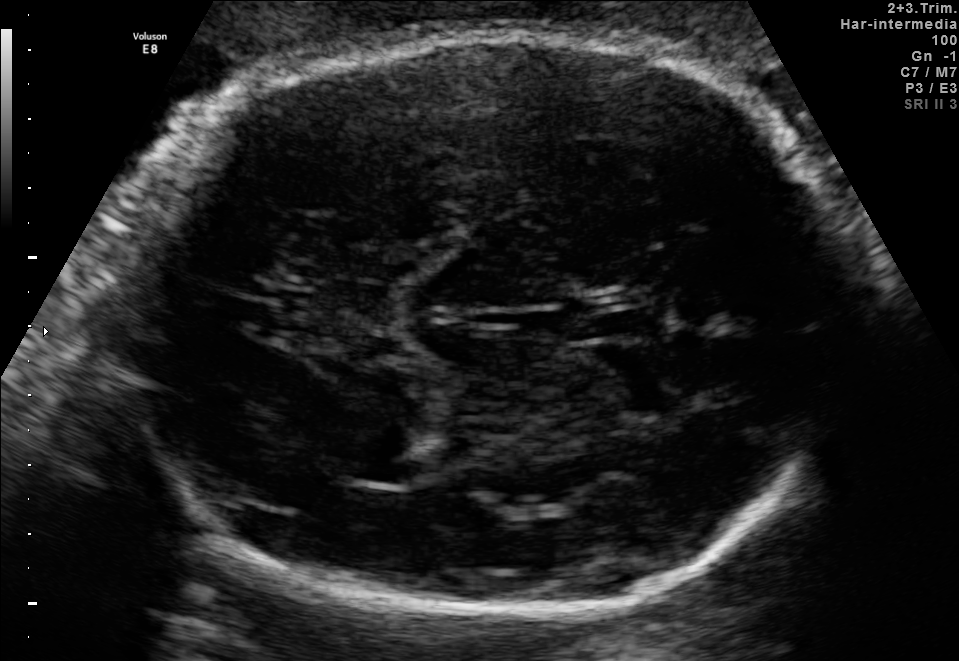
Fetal brain, trans-thalamic plane. Where is the lateral ventricle?

Lateral ventricle bounding box: [346,451,419,489]